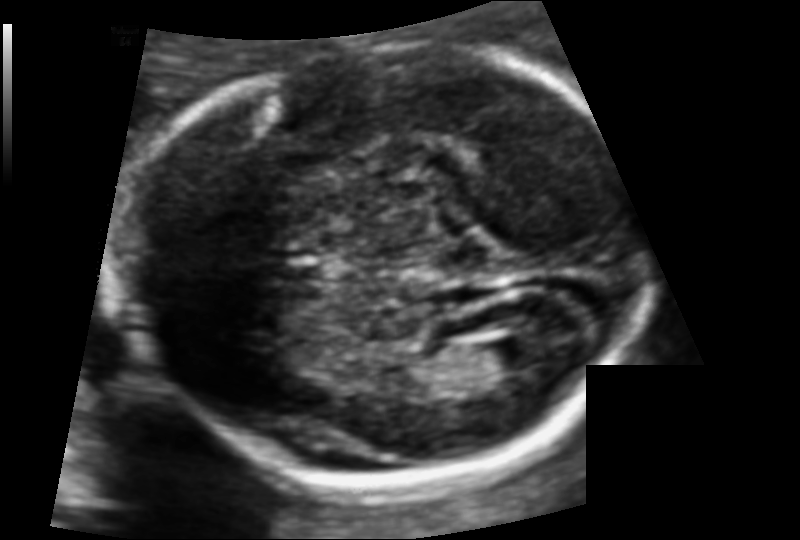
Fetal head ultrasound. Image width: 84.2 mm. Give [x1,y1,x2,y2] bounding boxes for each visible structure among: fetal head, CSP, LV.

Head: [128,51,649,492]
Lateral ventricle: [471,330,543,382]